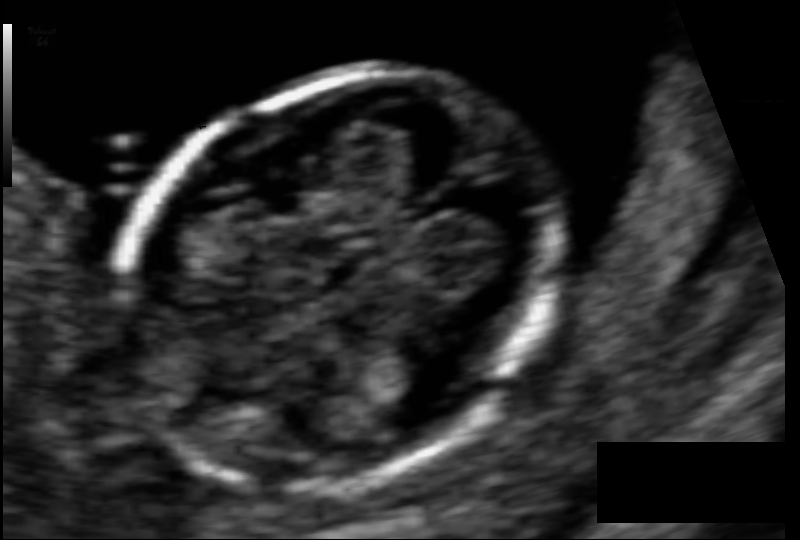
Measure the fetal head circumference shown in this ultrasound image. Image width: 48.5 mm.

Head circumference: 85.0 mm.